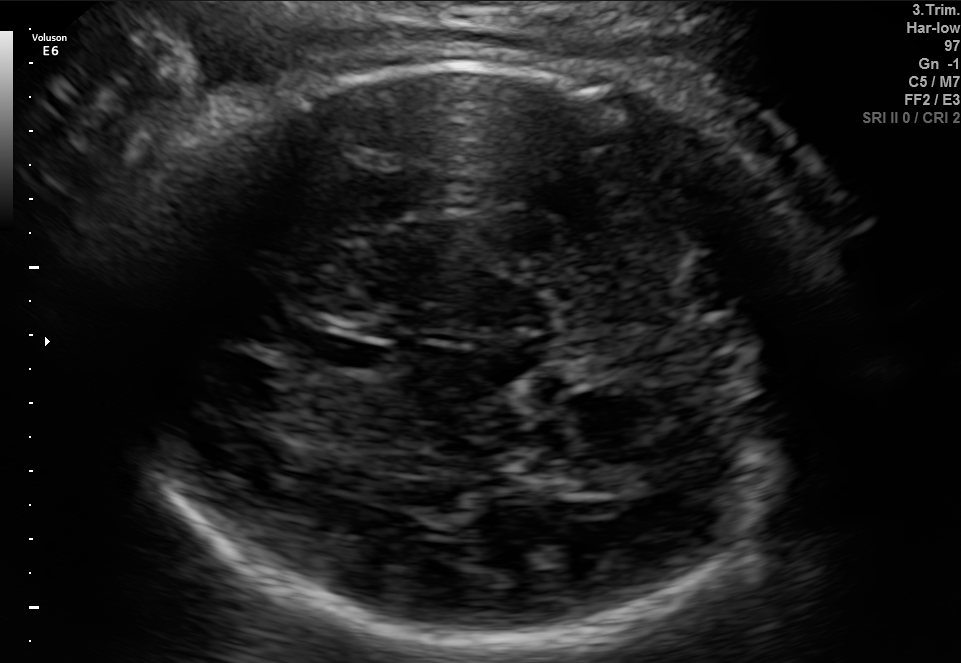
Fetal brain, trans-thalamic plane. Where is the fetal head?

Head bounding box: [107,60,824,655]